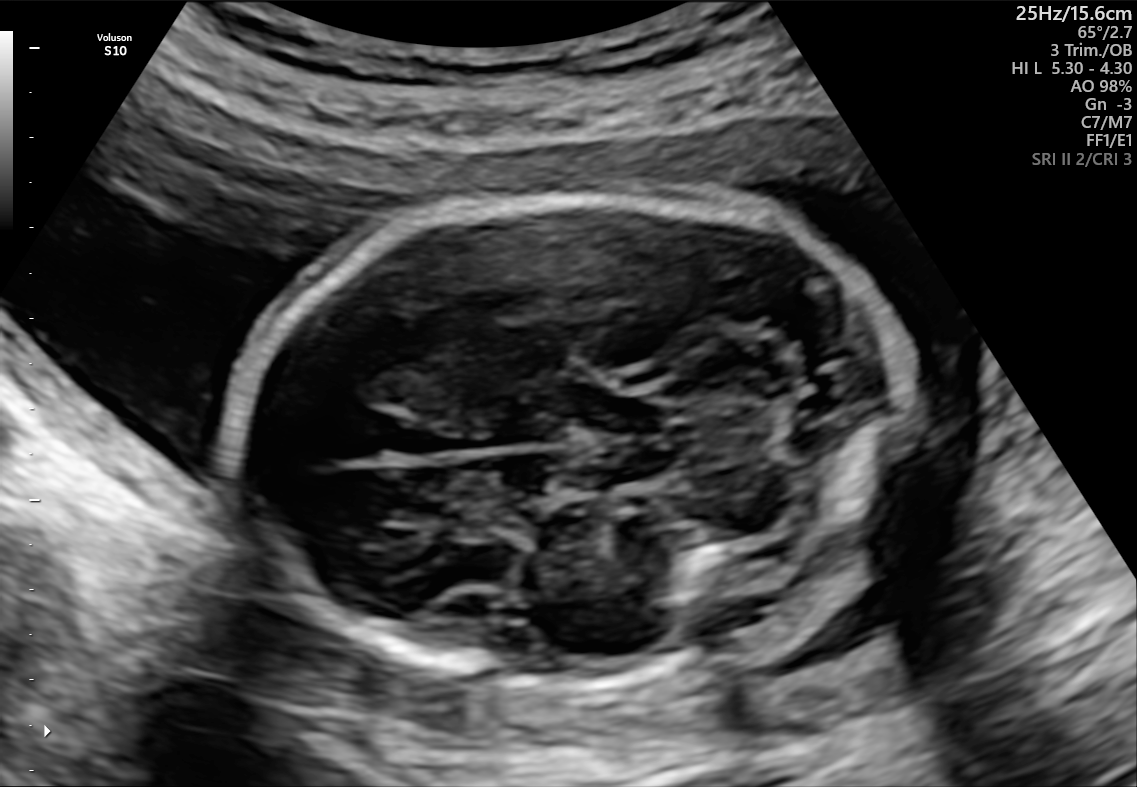
In this fetal brain, trans-cerebellum plane, give the bounding box of the fetal head.

[232,192,907,686]